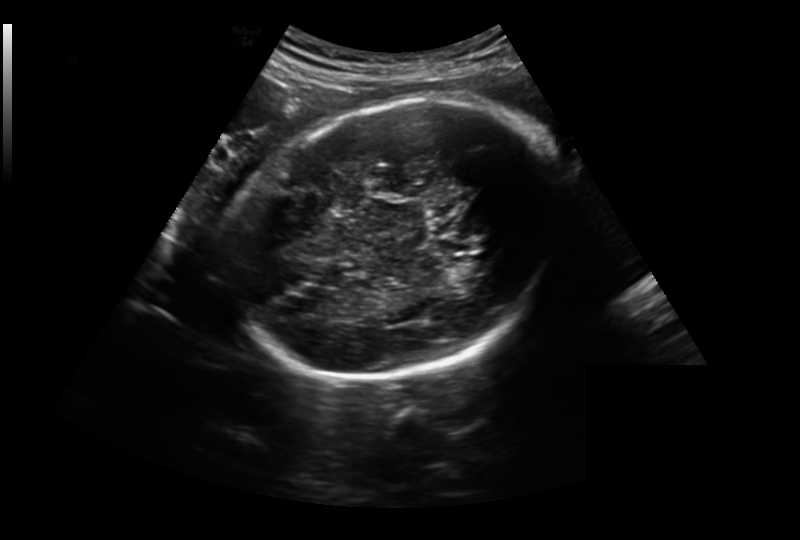
What is the fetal head circumference? Image width is 206.9 mm.

263.0 mm